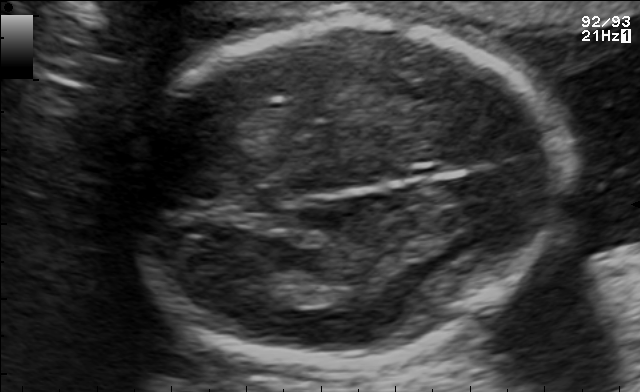
In this fetal brain, trans-thalamic plane, give the bounding box of the fetal head.

[123,16,561,368]